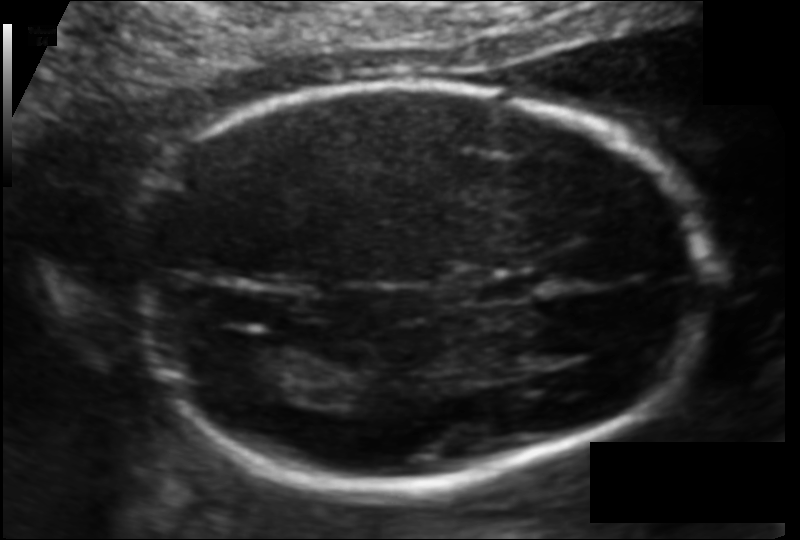
Fetal head ultrasound. Image width: 87.4 mm. Where is the cavum septum pellucidum?

CSP bounding box: [477,268,547,307]